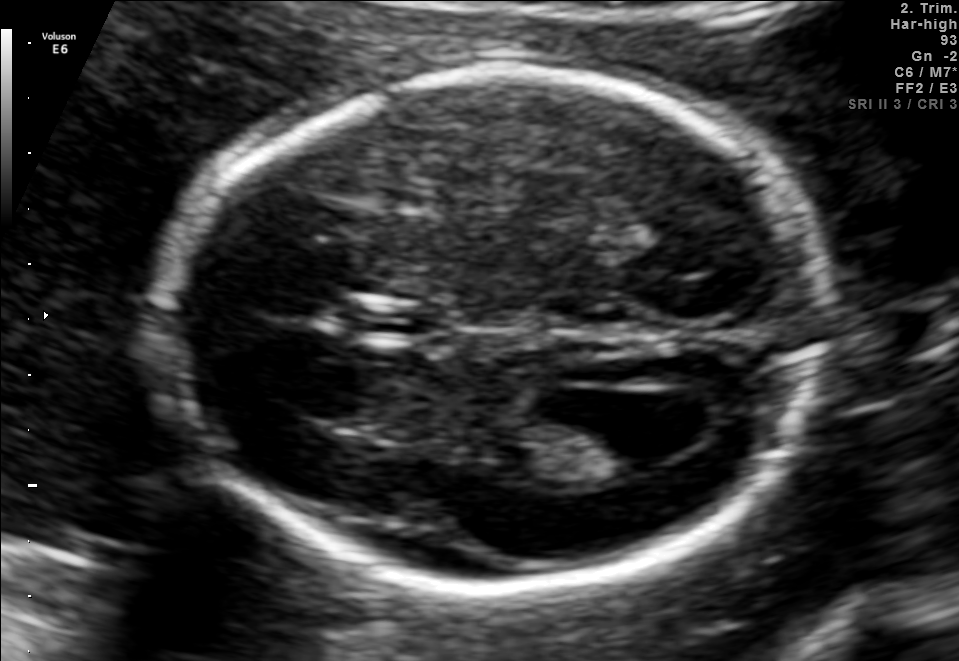
Fetal brain, trans-ventricular plane. Locate the cavum septum pellucidum.

CSP: [333,291,462,358]